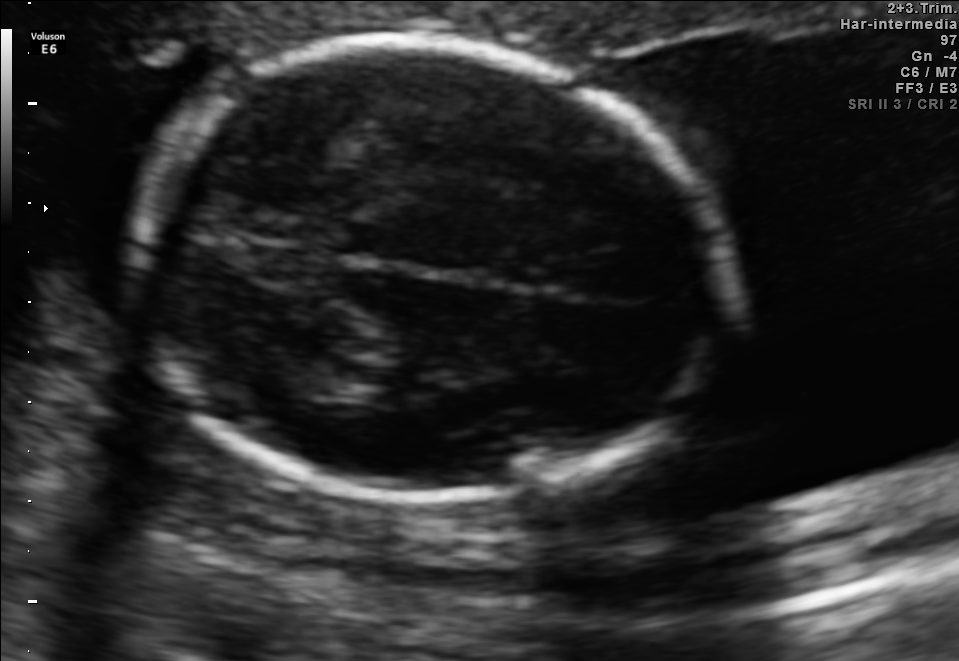
In this fetal brain, trans-thalamic plane, give bounding boxes for the head outline, cavum septum pellucidum (CSP), and lateral ventricle (LV), where visible.

Head: [137,41,716,498]